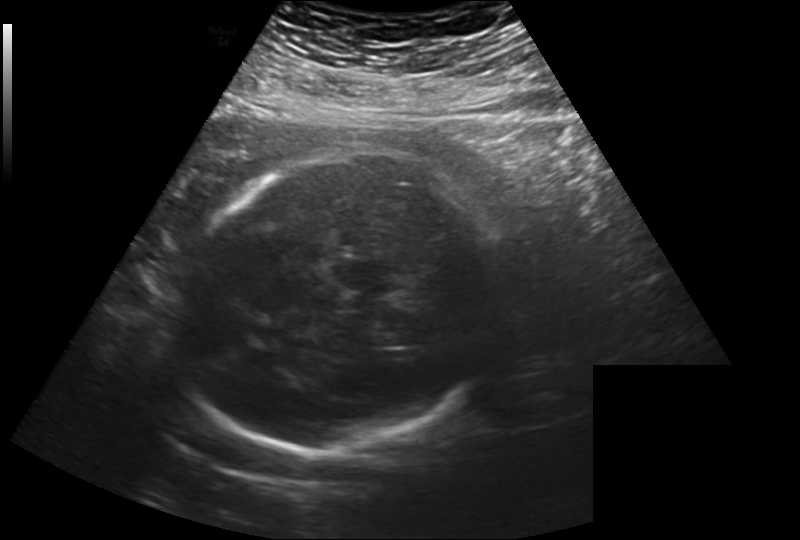
Estimate the fetal head circumference from this 2D ultrasound. Image width: 208.0 mm.

Head circumference: 271.0 mm.